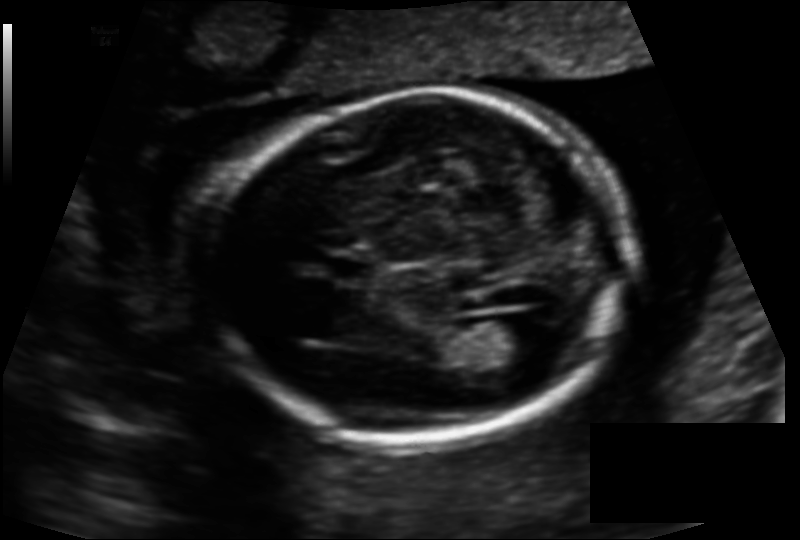
What is the fetal head circumference? Image width is 107.3 mm.

166.8 mm